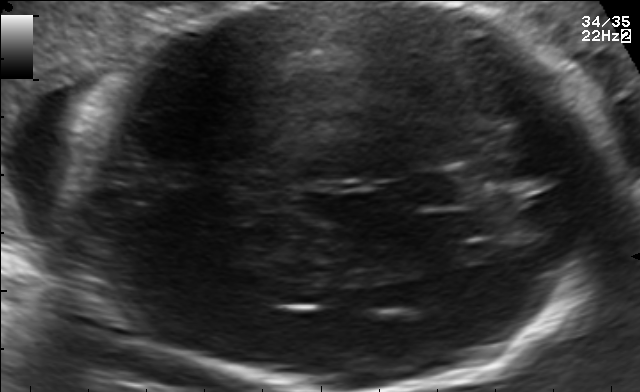
Fetal brain, trans-thalamic plane. Where is the cavum septum pellucidum?

CSP bounding box: [411,170,469,210]